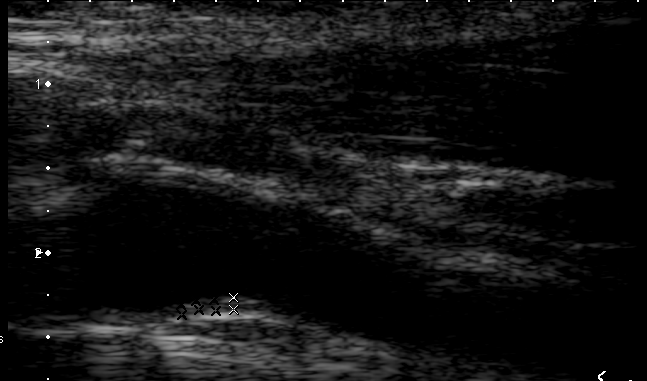
Classify this ultrasound image as one of these — fetal abdomen, fetal brain, fetal femur, fetal thorax, maternal cervix, or other. If it's fetal brain and one of the three standard brain planes (trans-thalamic, trans-cerebellum, trans-ventricular), name which.

Other